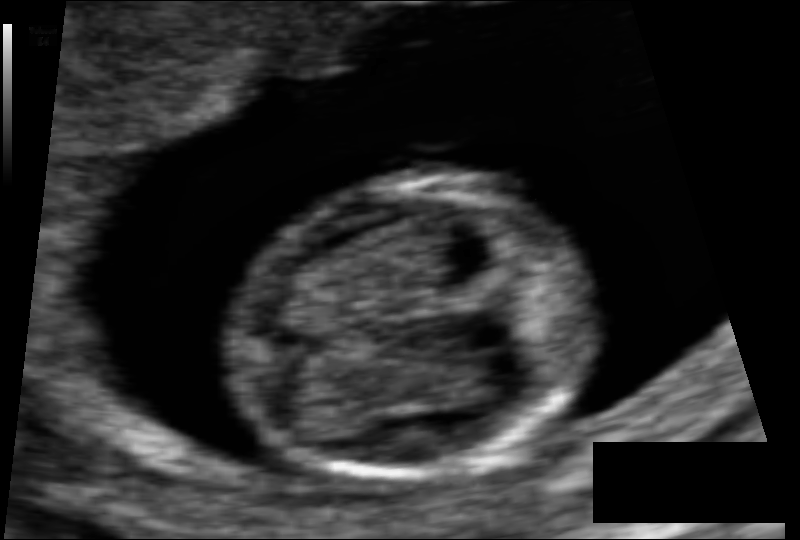
What is the fetal head circumference? Image width is 51.5 mm.

69.9 mm